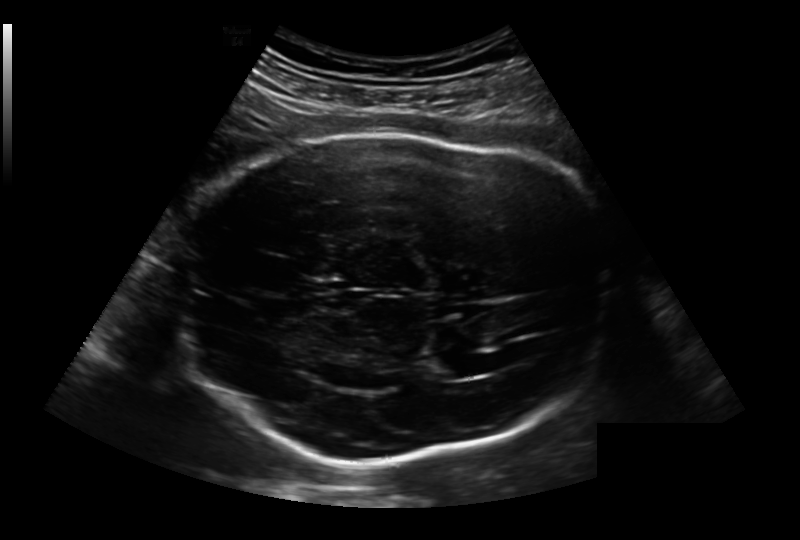
Estimate the fetal head circumference from this 2D ultrasound.

Head circumference: 291.9 mm (image width 188.6 mm).